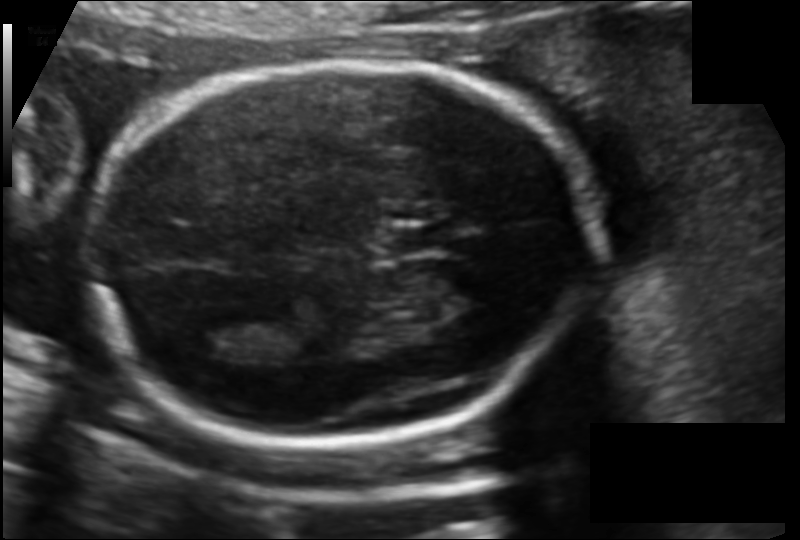
Fetal head ultrasound. Image width: 96.2 mm. Give [x1,y1,x2,y2] bounding boxes for each visible structure among: fetal head, CSP, LV.

Head: [85,64,600,440]
CSP: [379,221,455,259]
Lateral ventricle: [185,323,251,360]